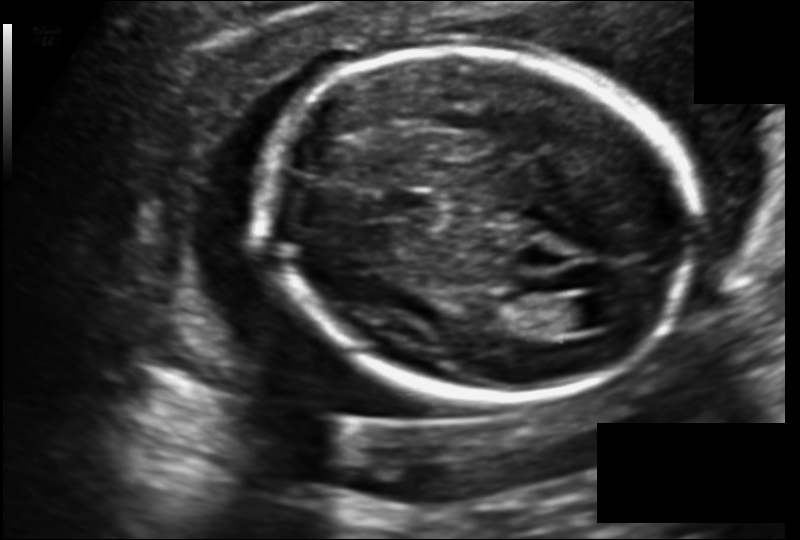
Fetal head ultrasound. Image width: 111.6 mm. Where is the fetal head?

Head bounding box: [263,47,692,398]